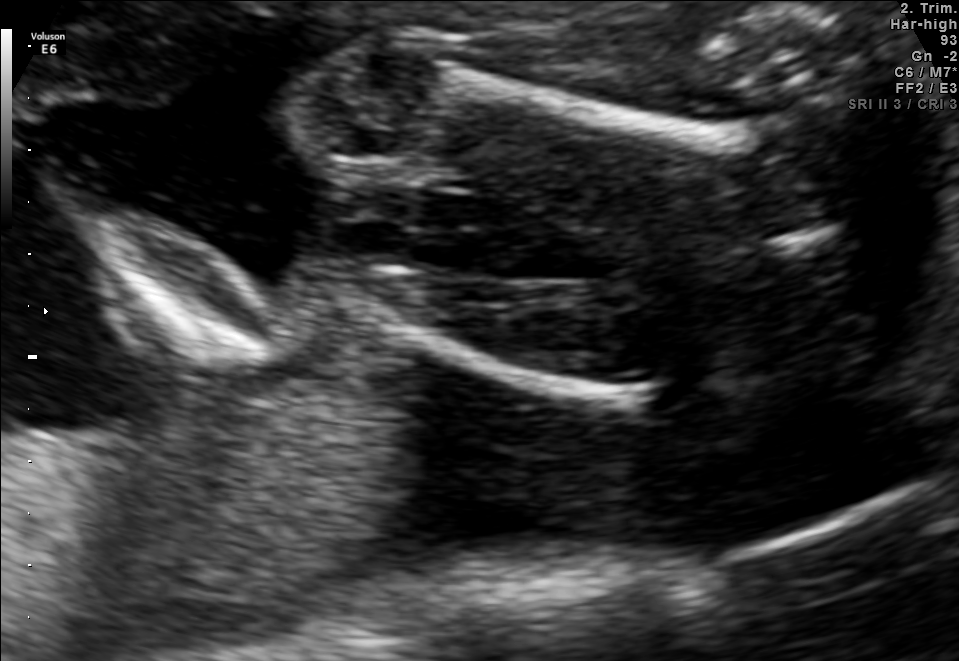
Which standard ultrasound plane is shown: fetal abdomen, fetal brain, fetal femur, fetal thorax, maternal cervix, or other? If it's fetal brain and one of the three standard brain planes (trans-thalamic, trans-cerebellum, trans-ventricular), name which.

Fetal femur